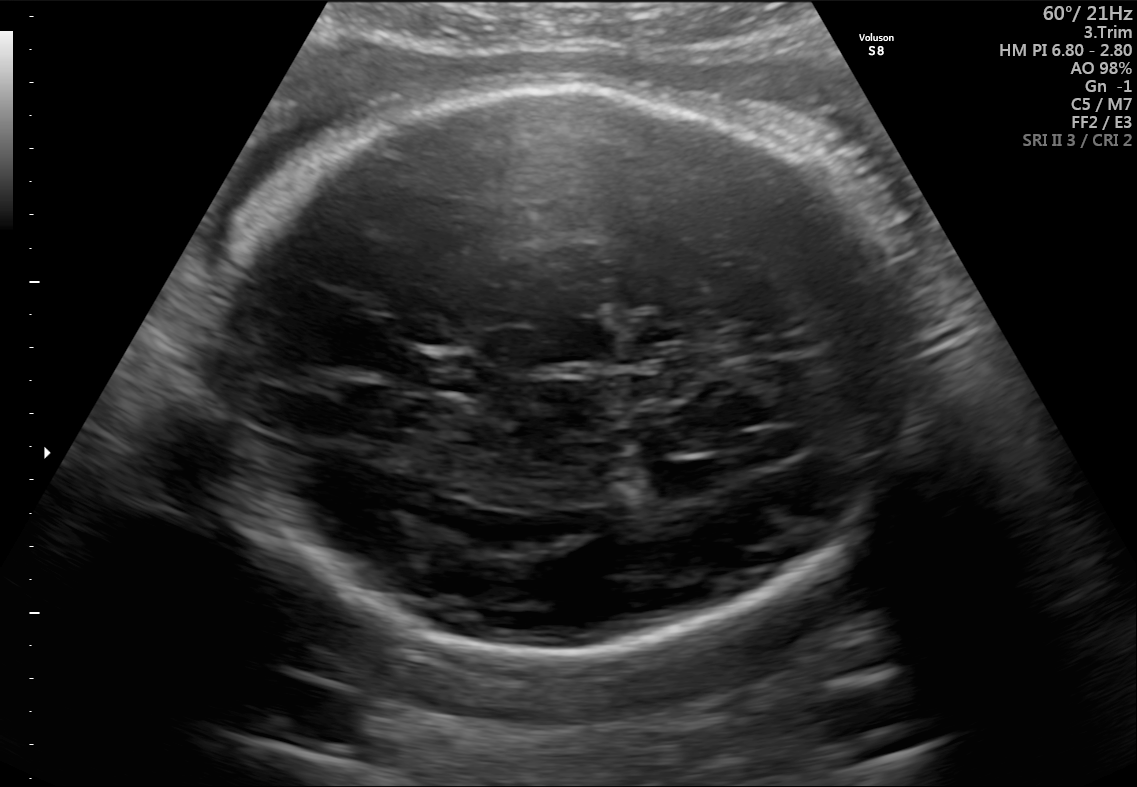
Fetal brain, trans-thalamic plane. Give [x1,y1,x2,y2] bounding boxes for each visible structure among: fetal head, CSP, LV.

Head: [206,90,909,654]
CSP: [415,353,483,393]
Lateral ventricle: [644,458,720,502]